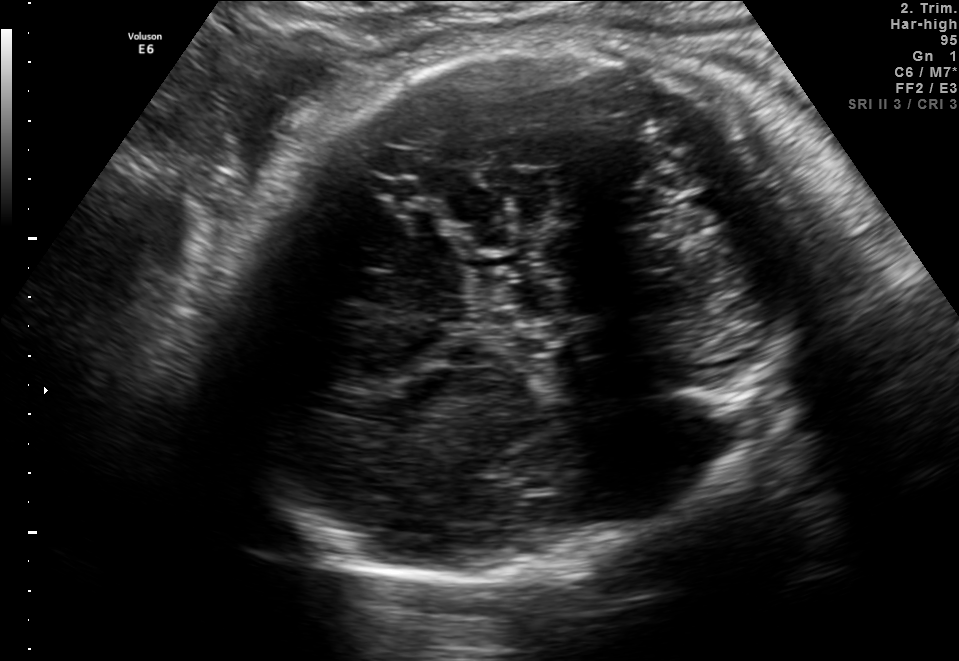
In this fetal brain, trans-thalamic plane, give bounding boxes for the head outline, cavum septum pellucidum (CSP), and lateral ventricle (LV), where visible.

Head: [214,42,801,583]